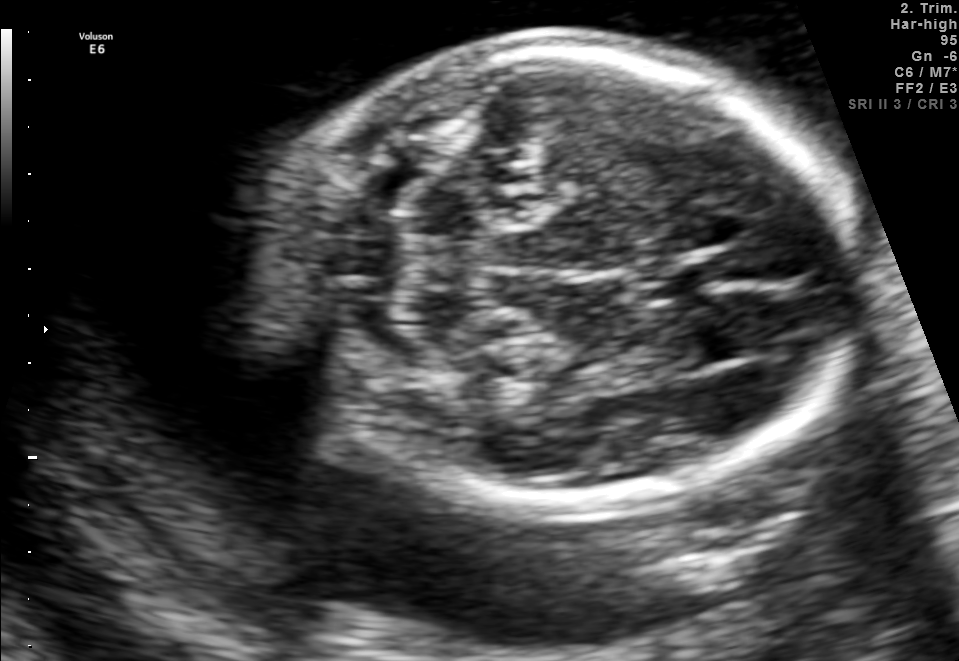
Fetal brain, trans-cerebellum plane. Where is the fetal head?

Head bounding box: [254,44,861,511]